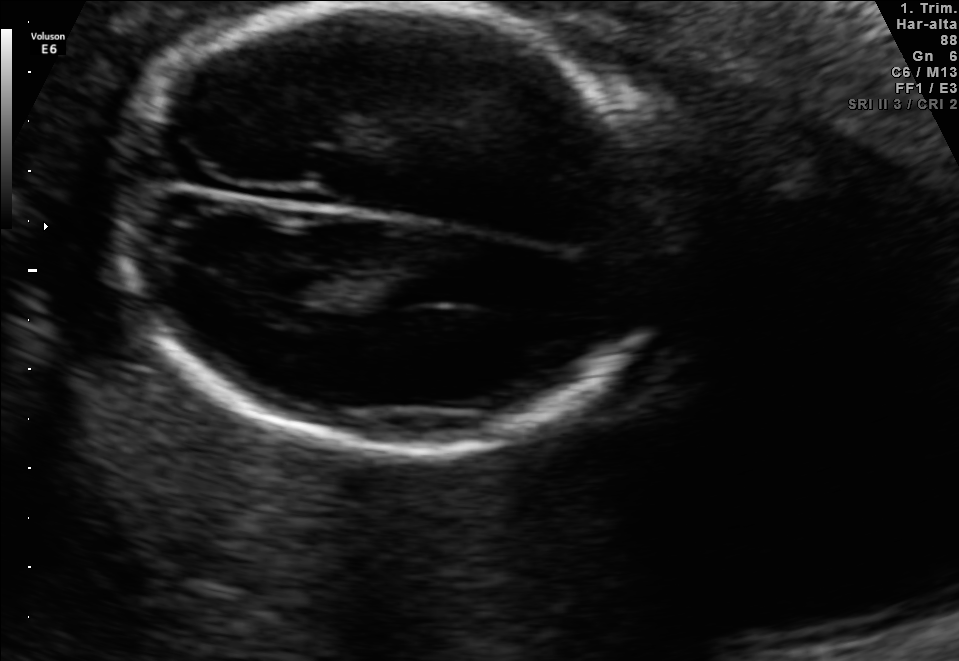
Fetal brain, trans-thalamic plane. Where is the fetal head?

Head bounding box: [122,3,663,458]